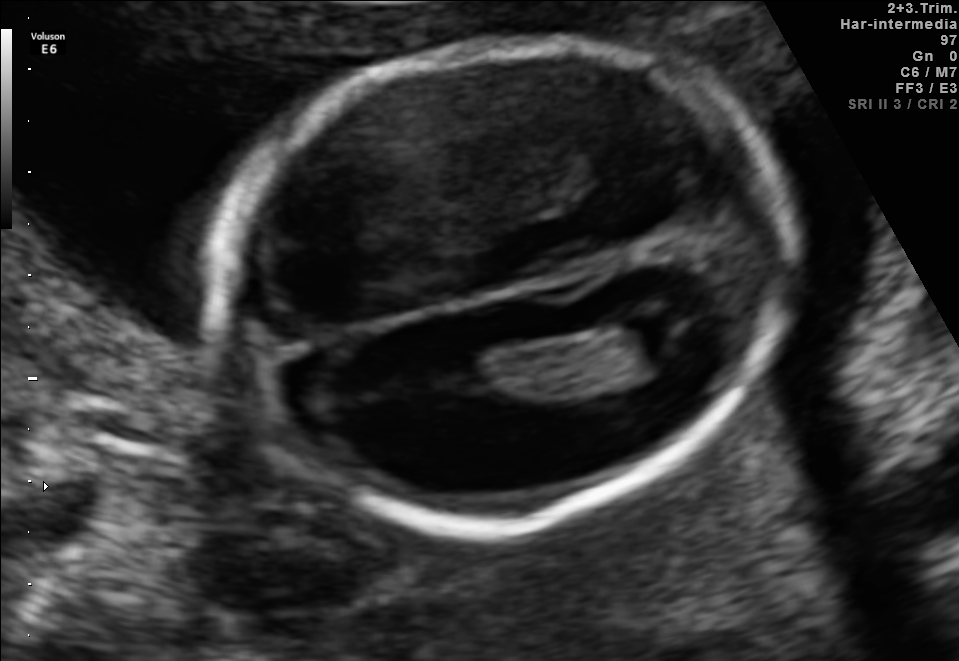
Fetal brain, trans-ventricular plane. Locate the fetal head and, if visible, the cavum septum pellucidum (CSP) and lateral ventricle (LV). Give bounding boxes as [x1,y1,x2,y2].

Head: [206,26,807,541]